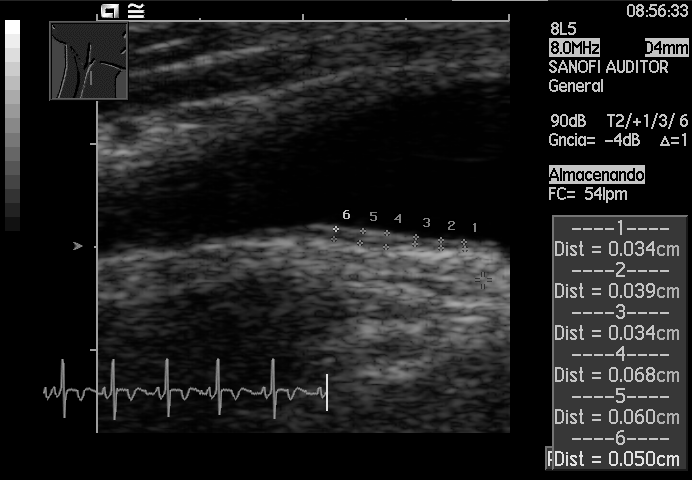
Classify this ultrasound image as one of these — fetal abdomen, fetal brain, fetal femur, fetal thorax, maternal cervix, or other. If it's fetal brain and one of the three standard brain planes (trans-thalamic, trans-cerebellum, trans-ventricular), name which.

Other